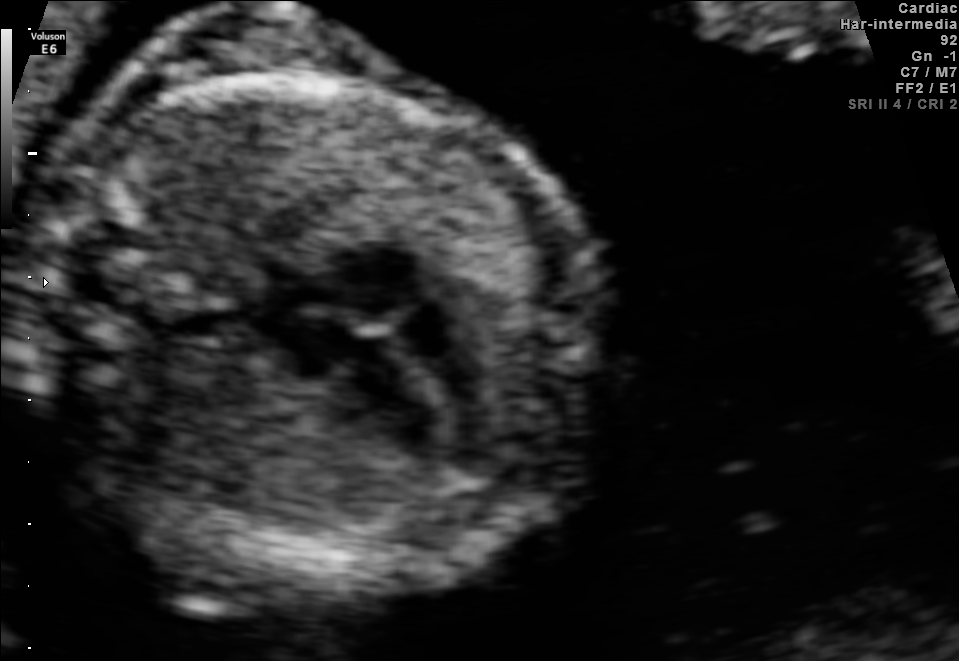
Classify this ultrasound image as one of these — fetal abdomen, fetal brain, fetal femur, fetal thorax, maternal cervix, or other. If it's fetal brain and one of the three standard brain planes (trans-thalamic, trans-cerebellum, trans-ventricular), name which.

Fetal thorax